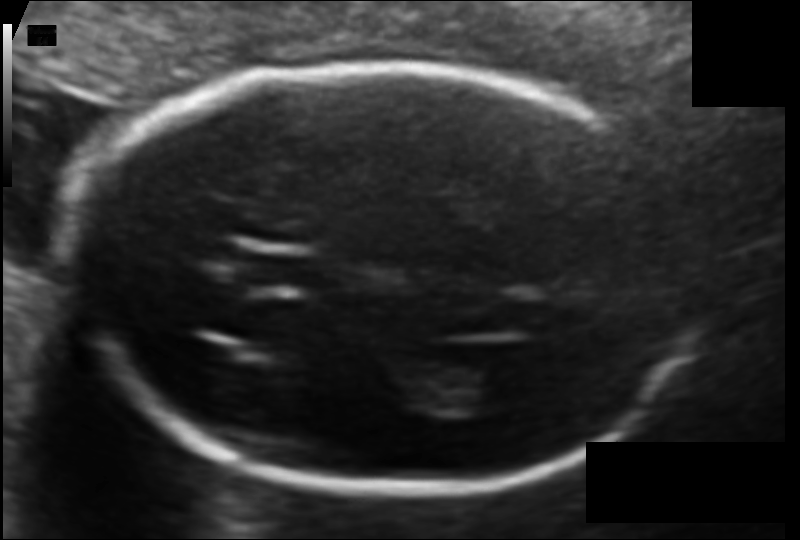
From this fetal ultrasound, estimate the head circumference (image width 82.7 mm).

Head circumference: 177.8 mm.